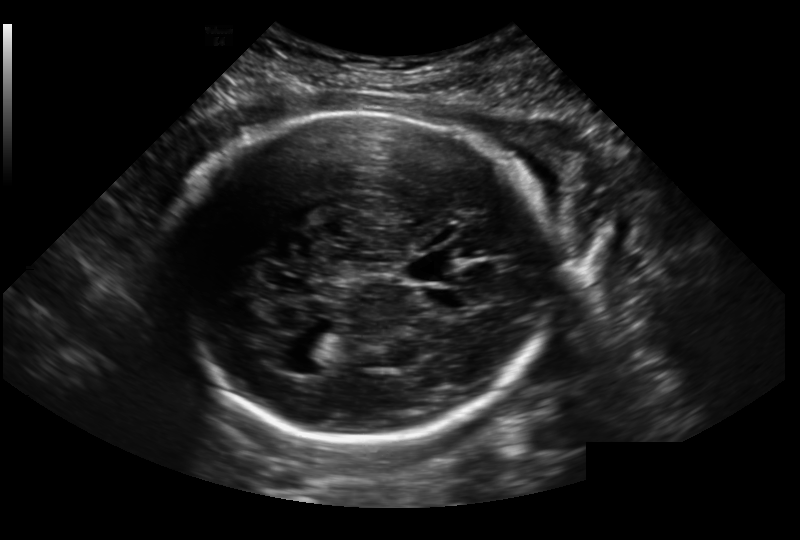
In this fetal head ultrasound, give bounding boxes for the head outline, cavum septum pellucidum (CSP), and lateral ventricle (LV), where visible. Image width: 188.7 mm.

Head: [176,109,549,443]
CSP: [407,255,452,284]
Lateral ventricle: [281,354,324,377]